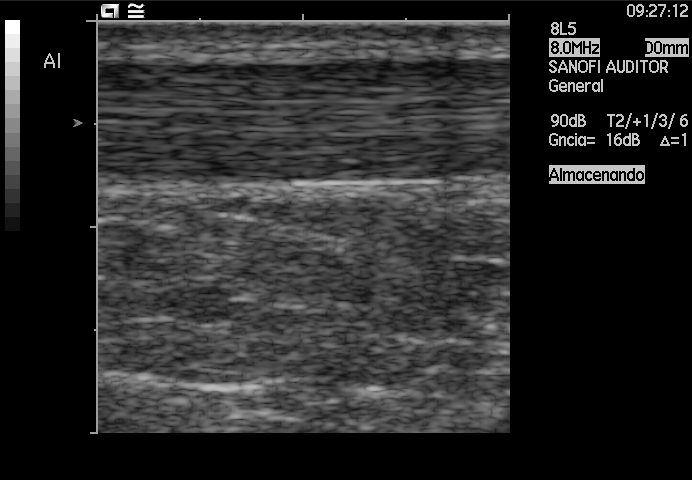
This is a 2D ultrasound frame. Does it show fetal abdomen, fetal brain, fetal femur, fetal thorax, maternal cervix, or other? If it's fetal brain and one of the three standard brain planes (trans-thalamic, trans-cerebellum, trans-ventricular), name which.

Other